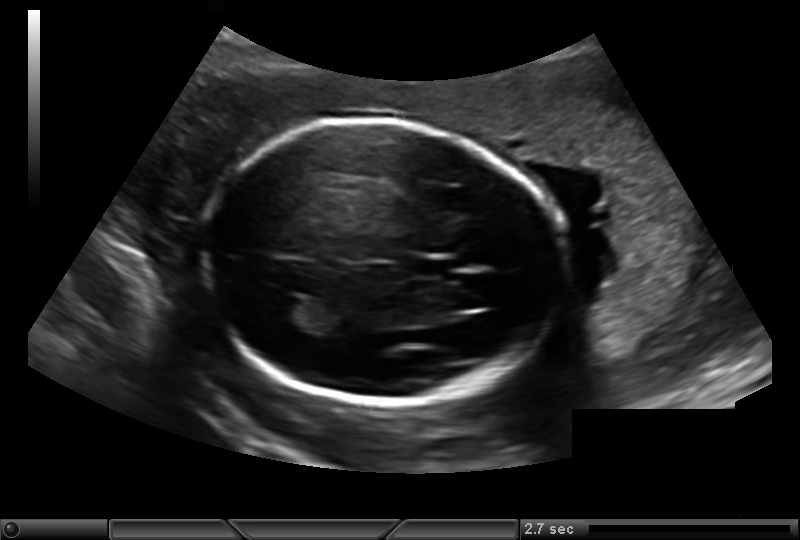
What is the fetal head circumference? Image width is 154.2 mm.

202.7 mm